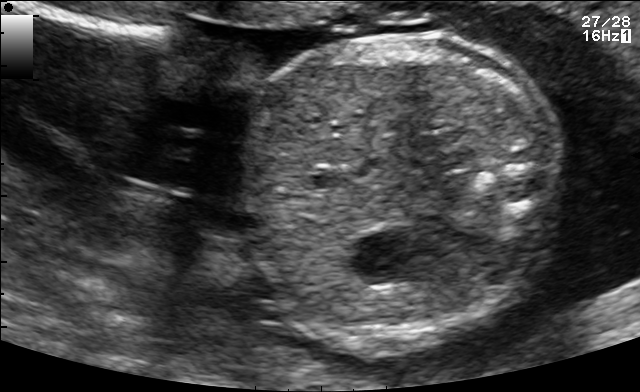
Which standard ultrasound plane is shown: fetal abdomen, fetal brain, fetal femur, fetal thorax, maternal cervix, or other? If it's fetal brain and one of the three standard brain planes (trans-thalamic, trans-cerebellum, trans-ventricular), name which.

Fetal abdomen